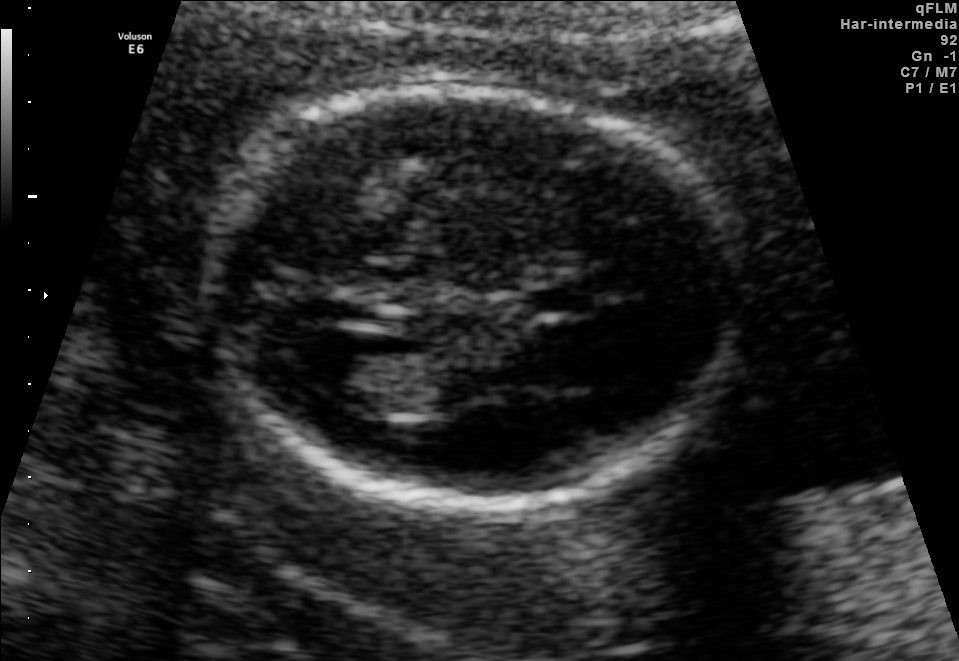
Fetal brain, trans-ventricular plane. Locate the cavum septum pellucidum.

CSP: [523,288,597,313]